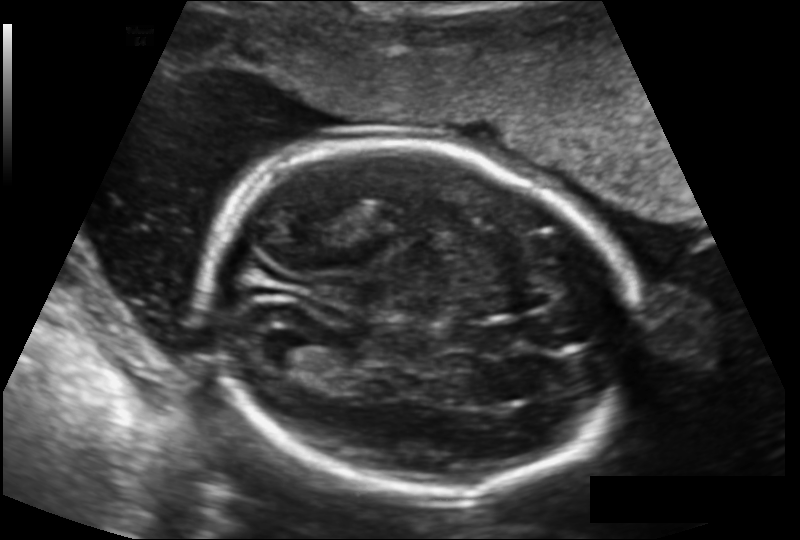
Fetal head ultrasound. Image width: 114.2 mm. Where is the lateral ventricle?

Lateral ventricle bounding box: [260,324,332,383]